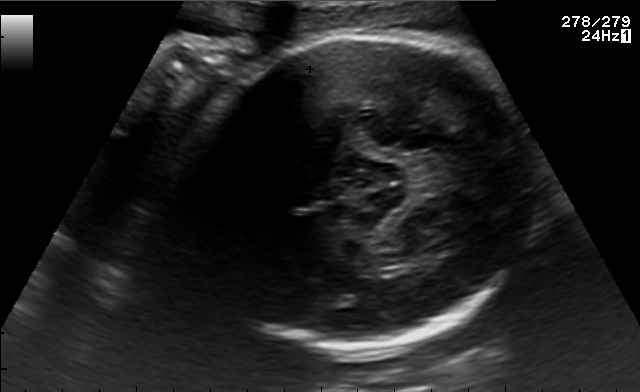
Fetal brain, trans-thalamic plane. Locate the fetal head.

Head: [182,35,541,351]